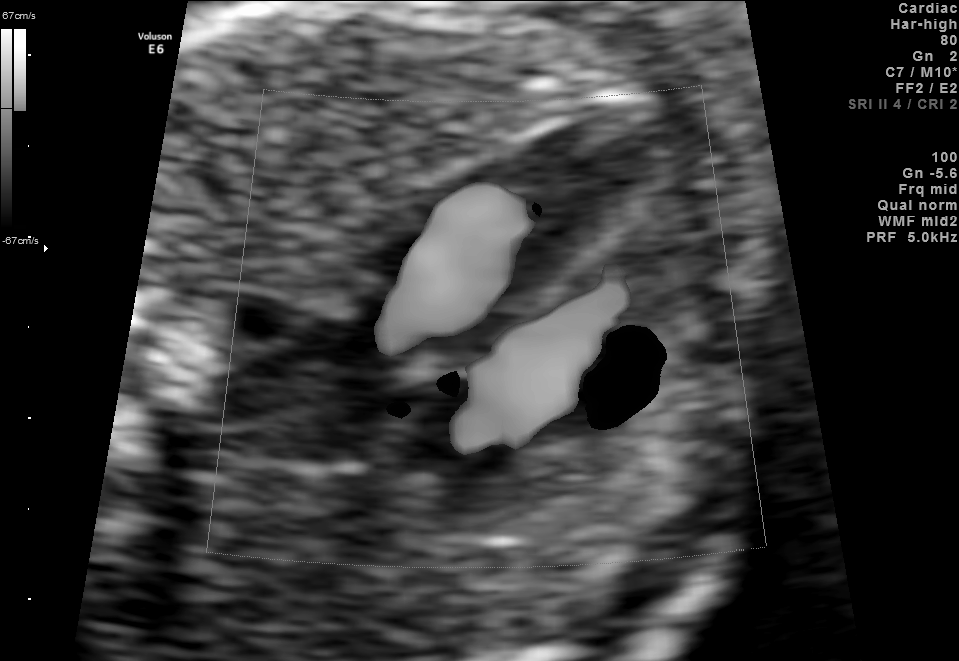
This is a 2D ultrasound frame. Does it show fetal abdomen, fetal brain, fetal femur, fetal thorax, maternal cervix, or other? If it's fetal brain and one of the three standard brain planes (trans-thalamic, trans-cerebellum, trans-ventricular), name which.

Other